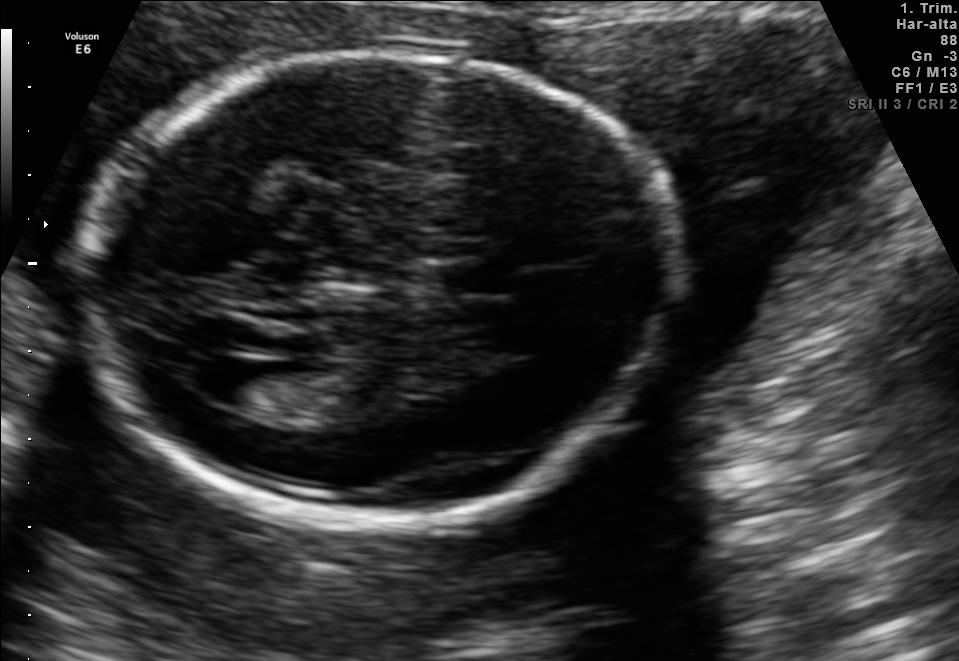
Fetal brain, trans-ventricular plane. Where is the cavum septum pellucidum?

CSP bounding box: [433,257,526,299]